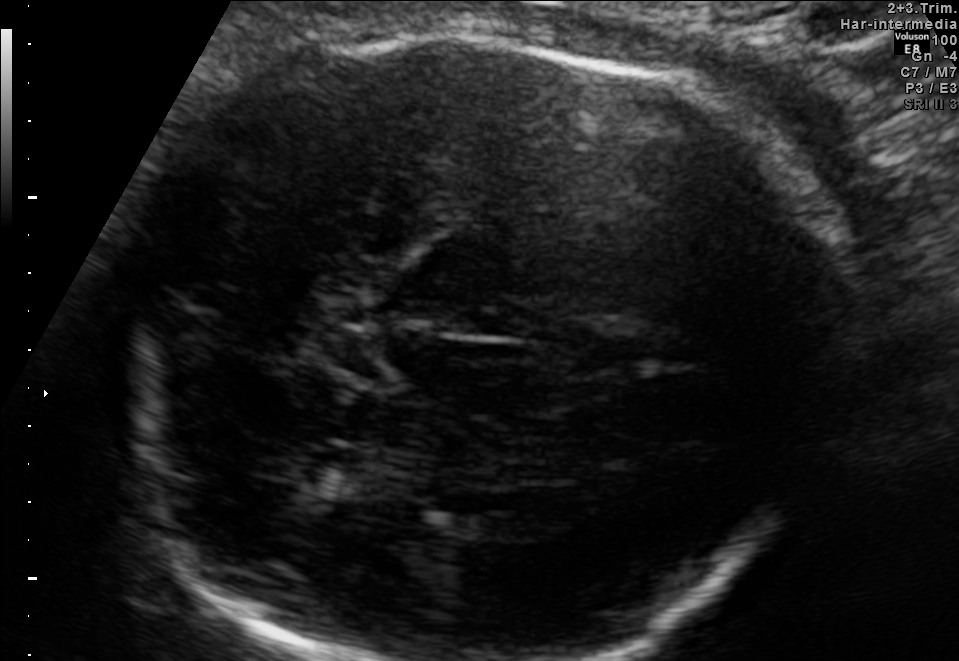
In this fetal brain, trans-thalamic plane, give the bounding box of the lateral ventricle.

[276,434,379,498]